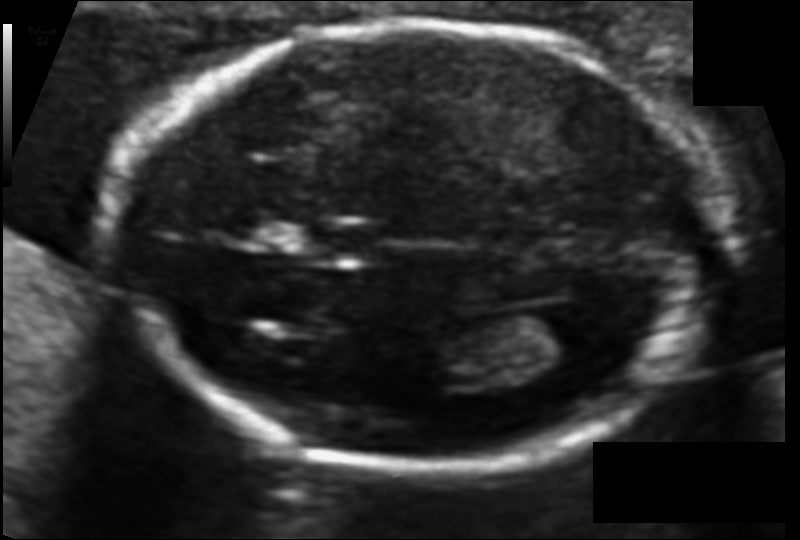
What is the fetal head circumference? Image width is 75.0 mm.

159.3 mm